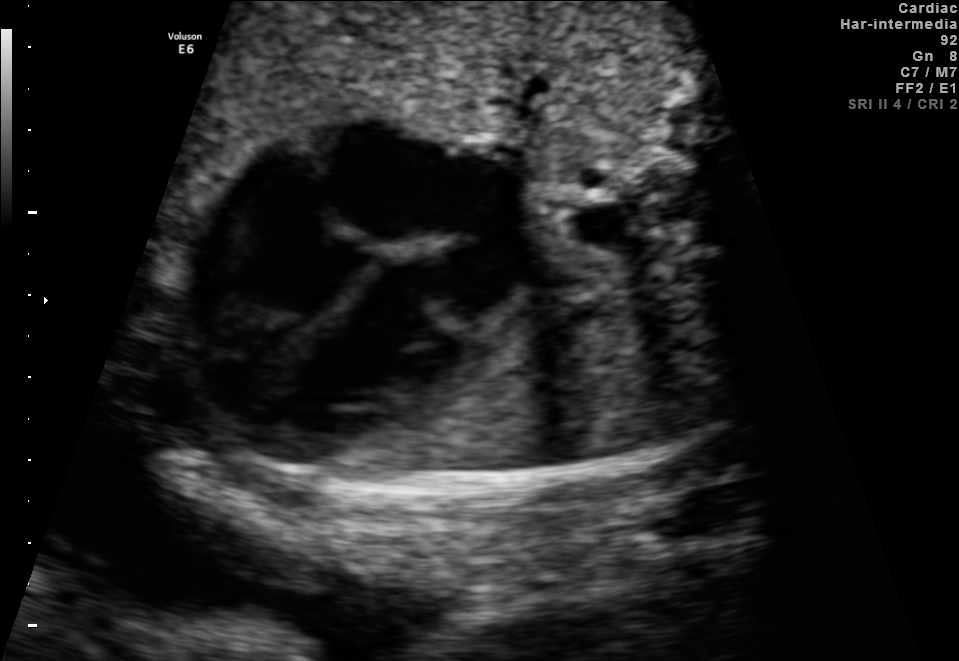
Classify this ultrasound image as one of these — fetal abdomen, fetal brain, fetal femur, fetal thorax, maternal cervix, or other. If it's fetal brain and one of the three standard brain planes (trans-thalamic, trans-cerebellum, trans-ventricular), name which.

Fetal thorax